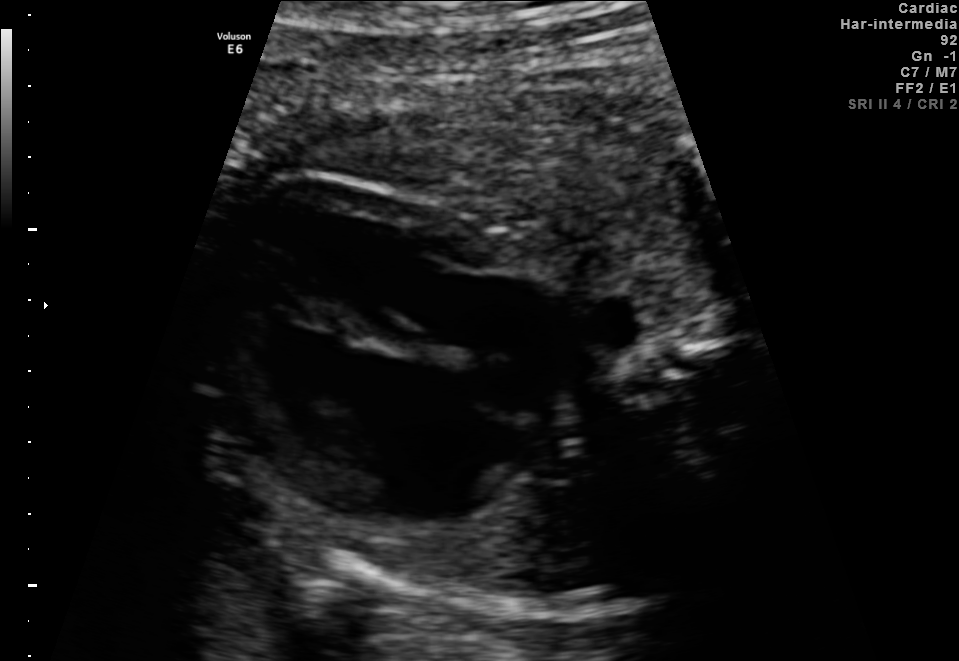
Which standard ultrasound plane is shown: fetal abdomen, fetal brain, fetal femur, fetal thorax, maternal cervix, or other? If it's fetal brain and one of the three standard brain planes (trans-thalamic, trans-cerebellum, trans-ventricular), name which.

Fetal thorax